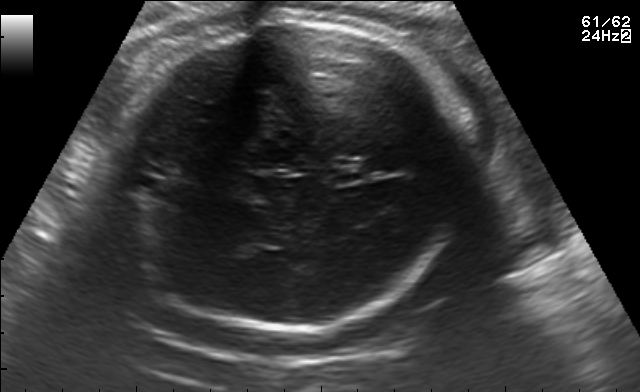
Which standard ultrasound plane is shown: fetal abdomen, fetal brain, fetal femur, fetal thorax, maternal cervix, or other? If it's fetal brain and one of the three standard brain planes (trans-thalamic, trans-cerebellum, trans-ventricular), name which.

Fetal brain (trans-thalamic plane)